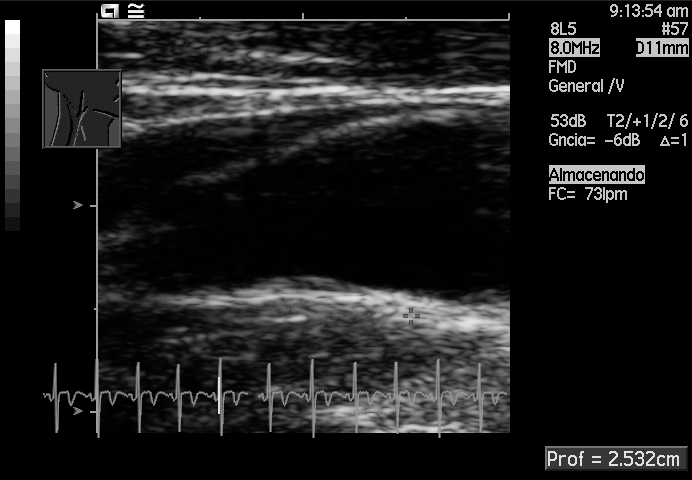
Classify this ultrasound image as one of these — fetal abdomen, fetal brain, fetal femur, fetal thorax, maternal cervix, or other. If it's fetal brain and one of the three standard brain planes (trans-thalamic, trans-cerebellum, trans-ventricular), name which.

Other